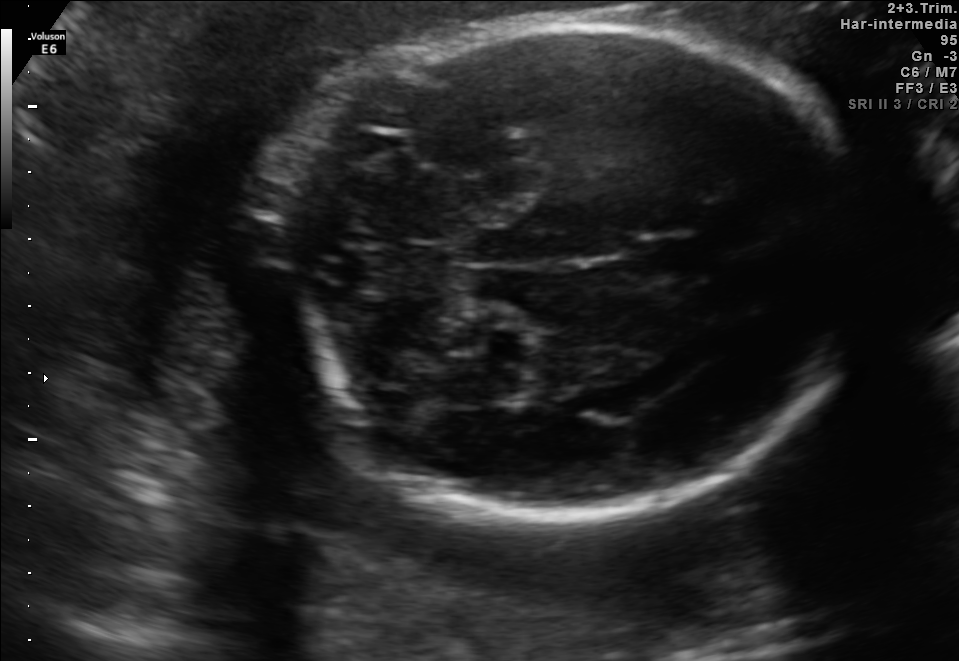
In this fetal brain, trans-cerebellum plane, give the bounding box of the cavum septum pellucidum.

[631,227,709,285]